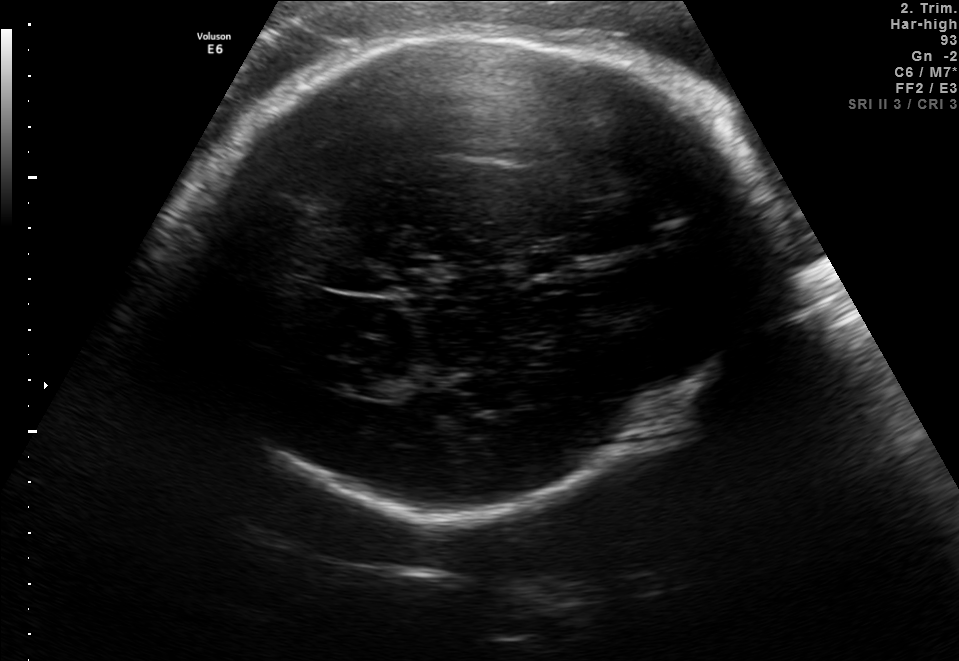
In this fetal brain, trans-thalamic plane, give the bounding box of the lateral ventricle.

[341,363,410,403]